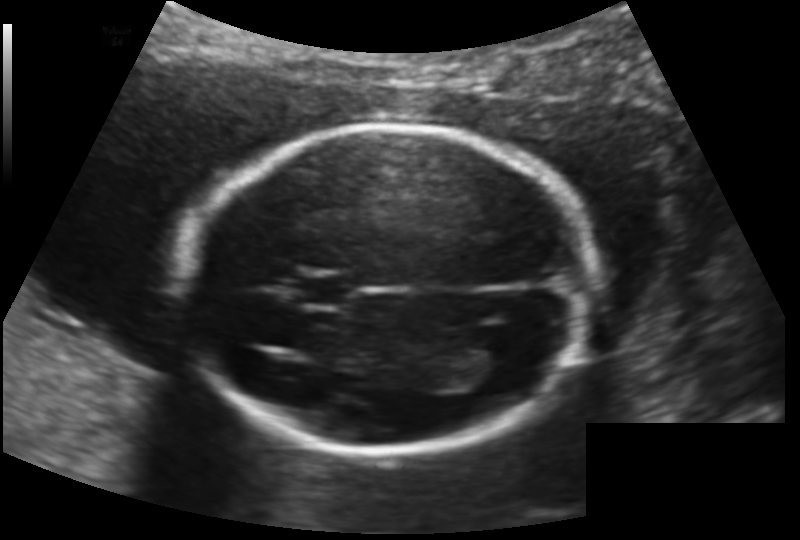
Fetal head ultrasound. Image width: 116.3 mm. Locate the fetal head and, if visible, the cavum septum pellucidum (CSP) and lateral ventricle (LV). Give bounding boxes as [x1,y1,x2,y2].

Head: [182,125,601,451]
CSP: [297,275,349,305]
Lateral ventricle: [456,348,518,388]